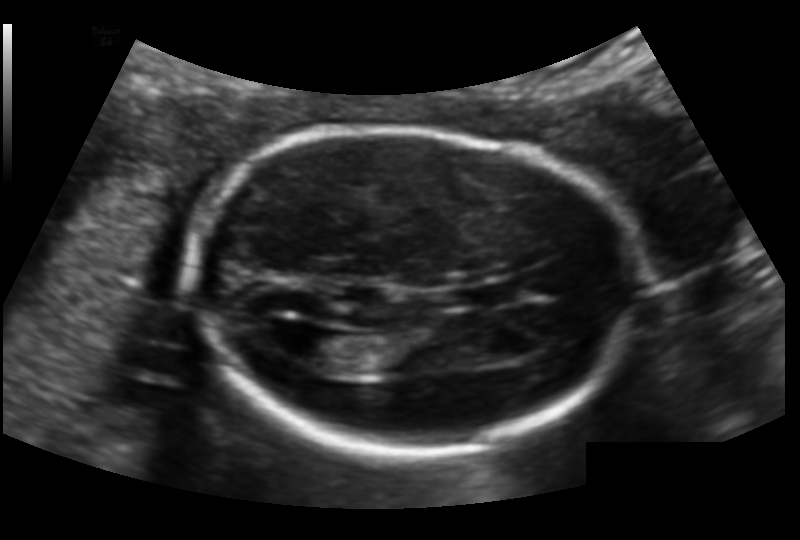
Fetal head ultrasound. Image width: 105.5 mm. Where is the cavum septum pellucidum?

CSP bounding box: [468,279,524,310]